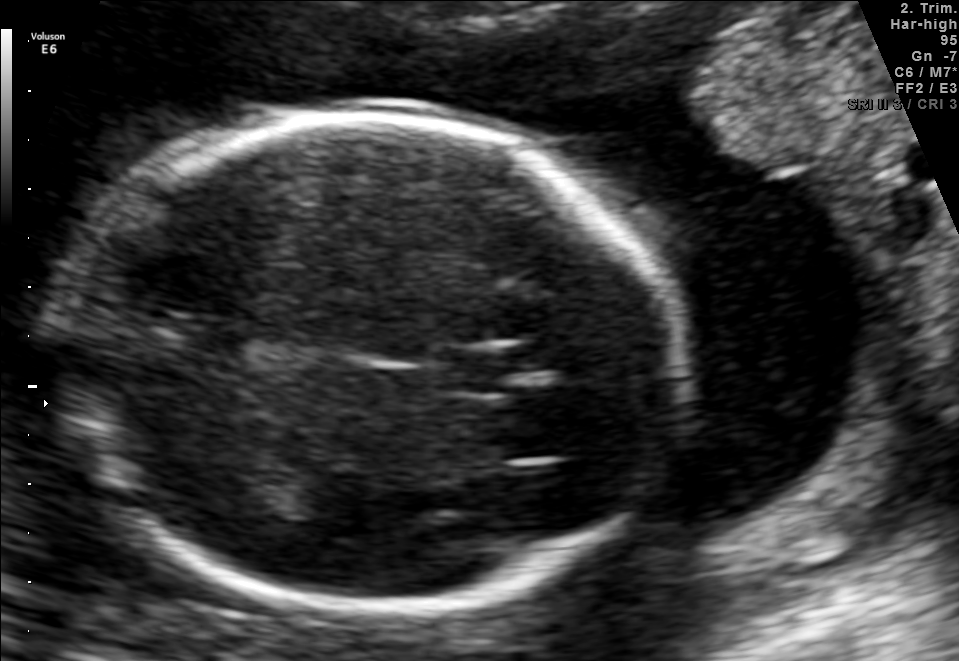
In this fetal brain, trans-thalamic plane, give the bounding box of the cavum septum pellucidum.

[439,349,516,394]